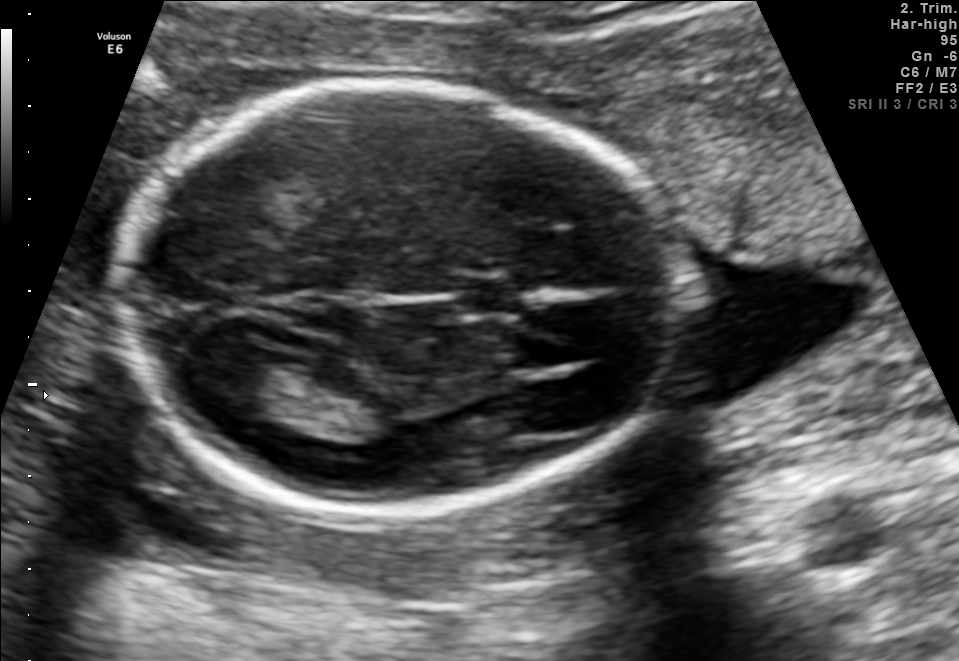
Fetal brain, trans-thalamic plane. Locate the lateral ventricle.

Lateral ventricle: [208,363,308,416]